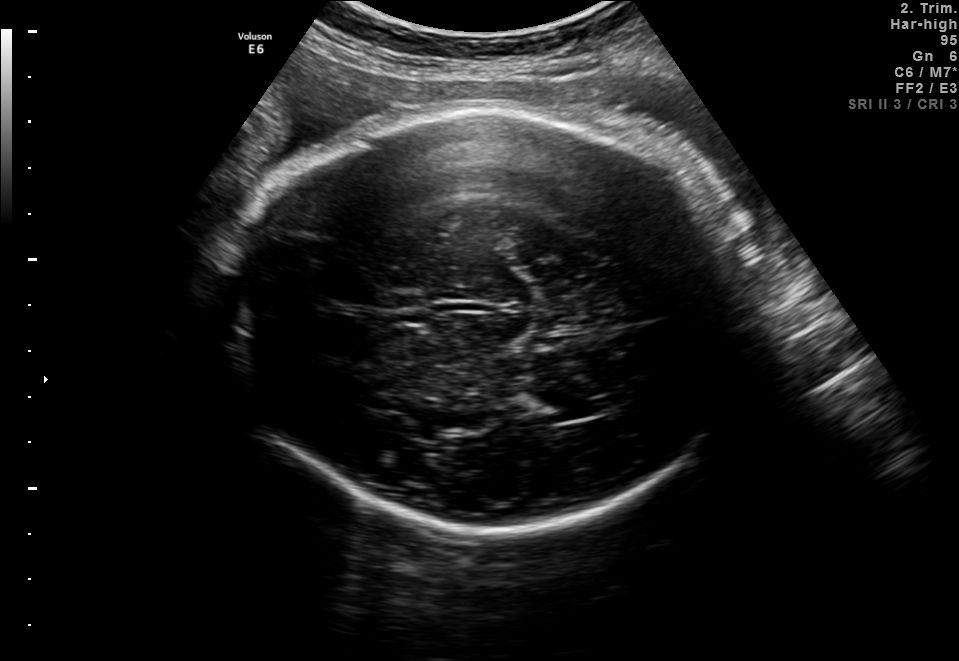
Fetal brain, trans-thalamic plane. Where is the lateral ventricle?

Lateral ventricle bounding box: [513,380,609,429]